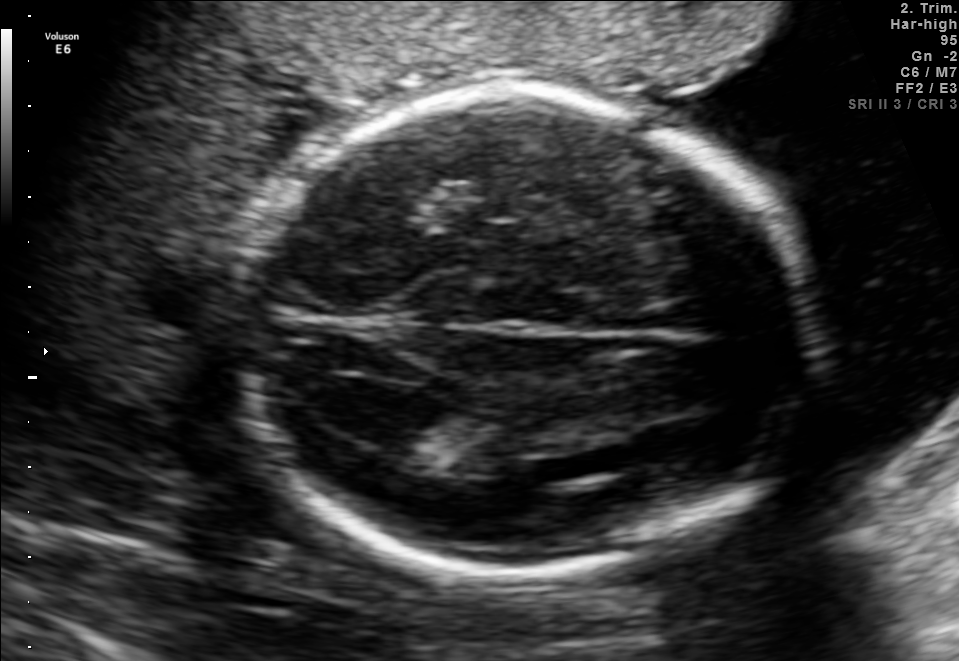
Fetal brain, trans-ventricular plane. Locate the fetal head.

Head: [223,77,836,590]